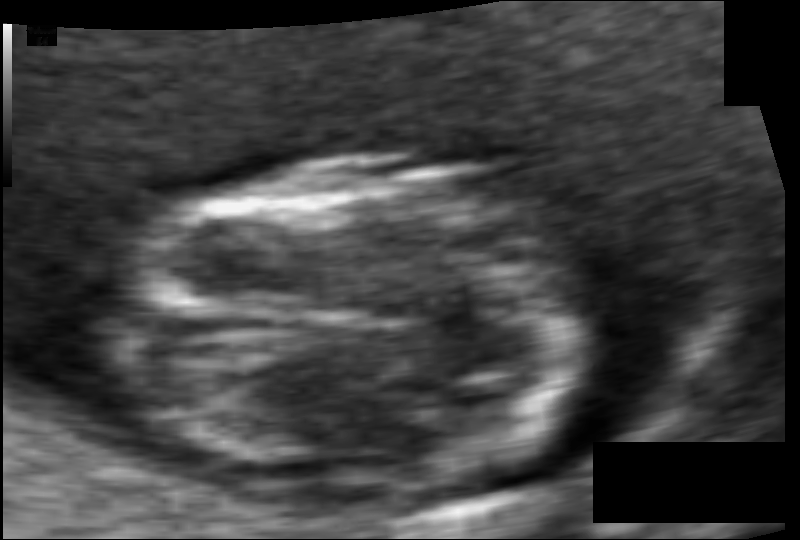
What is the fetal head circumference? Image width is 39.5 mm.

65.8 mm